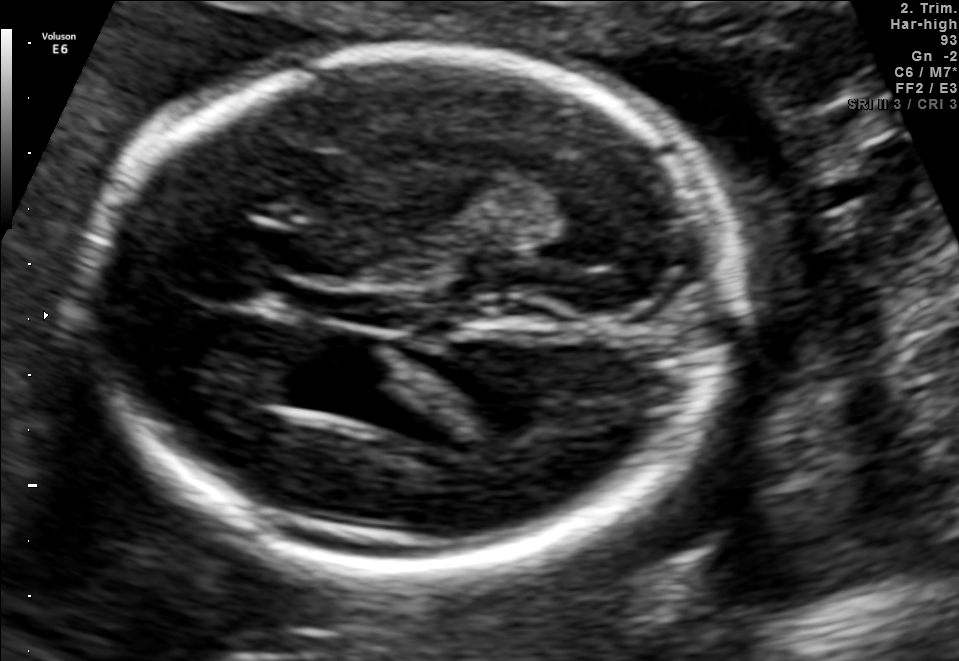
Fetal brain, trans-thalamic plane. Locate the fetal head and, if visible, the cavum septum pellucidum (CSP) and lateral ventricle (LV). Give bounding boxes as [x1,y1,x2,y2].

Head: [88,49,721,568]